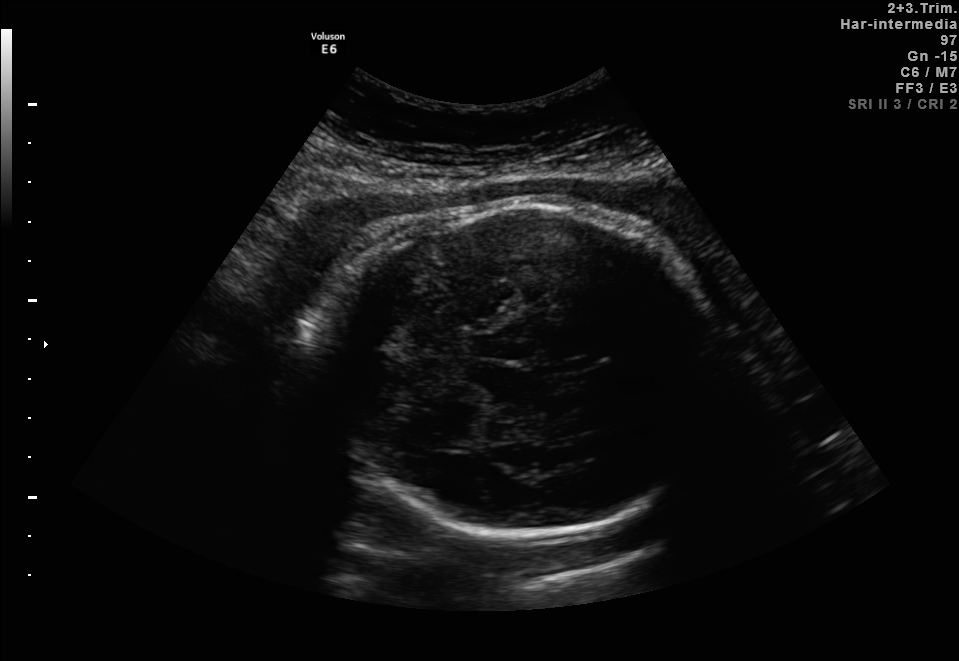
In this fetal brain, trans-thalamic plane, give bounding boxes for the head outline, cavum septum pellucidum (CSP), and lateral ventricle (LV), where visible.

Head: [310,198,721,539]